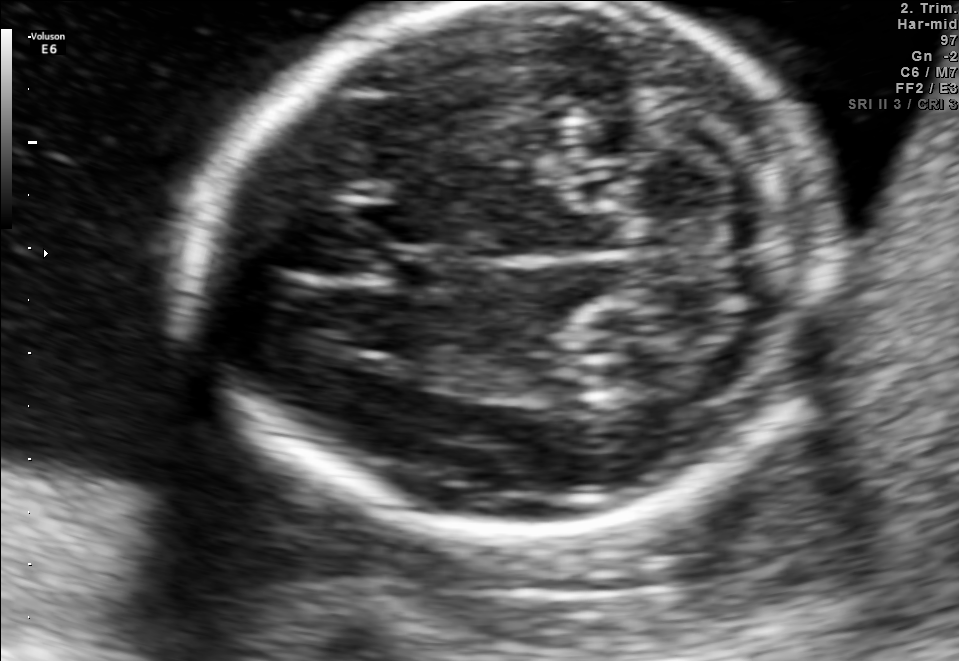
Fetal brain, trans-cerebellum plane. Locate the cavum septum pellucidum.

CSP: [380,251,451,291]